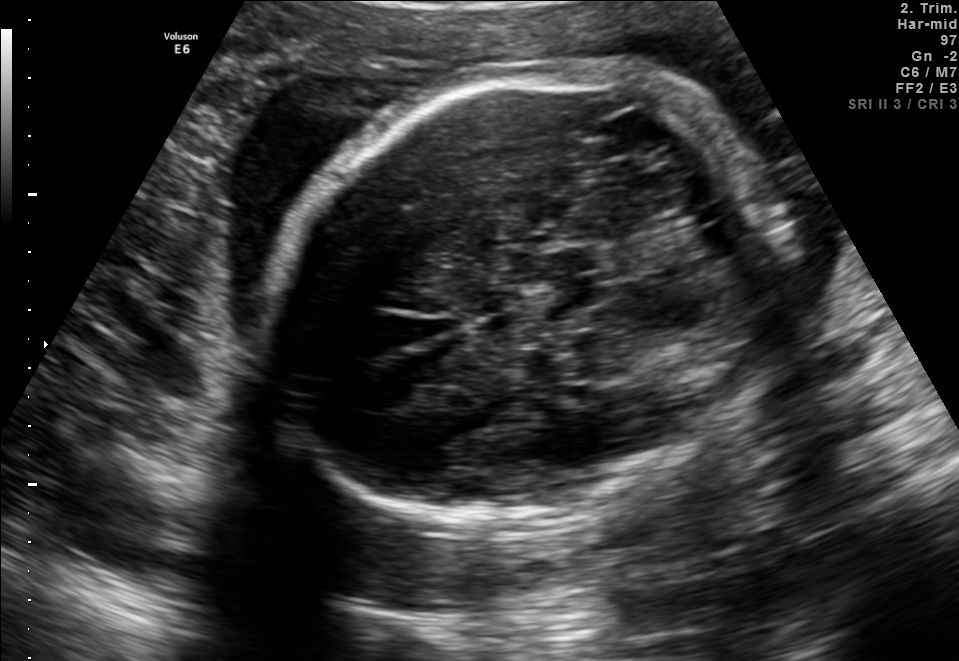
Fetal brain, trans-cerebellum plane. Locate the fetal head and, if visible, the cavum septum pellucidum (CSP) and lateral ventricle (LV). Give bounding boxes as [x1,y1,x2,y2].

Head: [266,73,779,524]